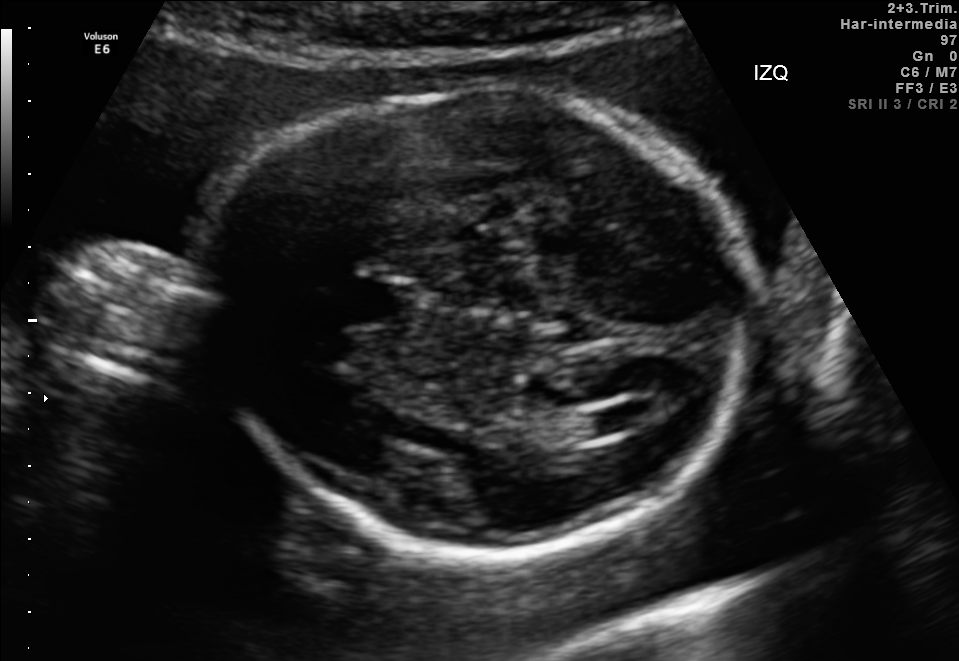
Fetal brain, trans-ventricular plane. Where is the fetal head?

Head bounding box: [186,78,775,565]